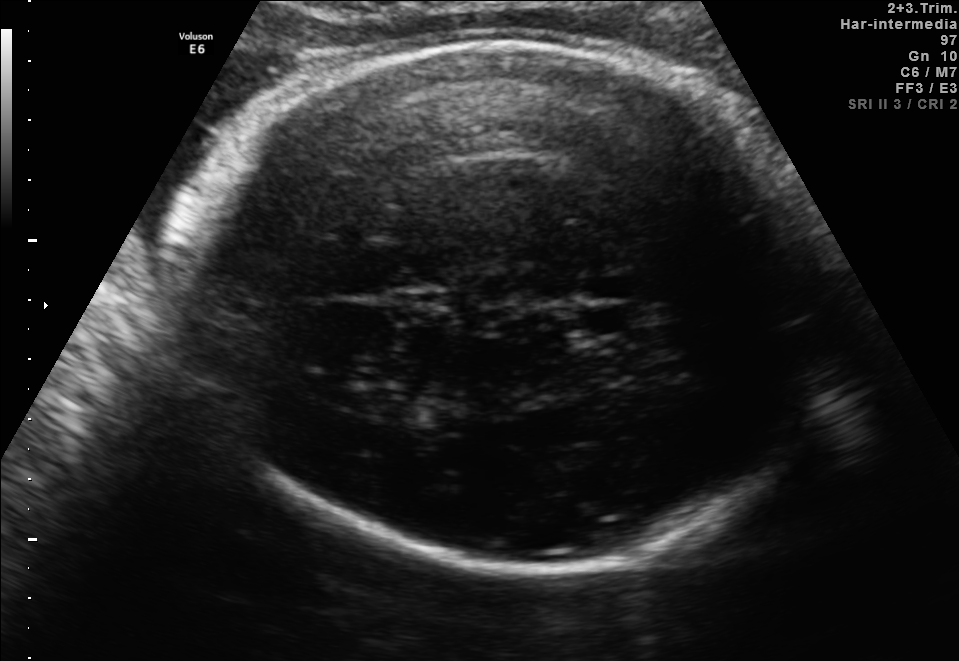
Fetal brain, trans-thalamic plane. Locate the fetal head.

Head: [197,38,836,569]